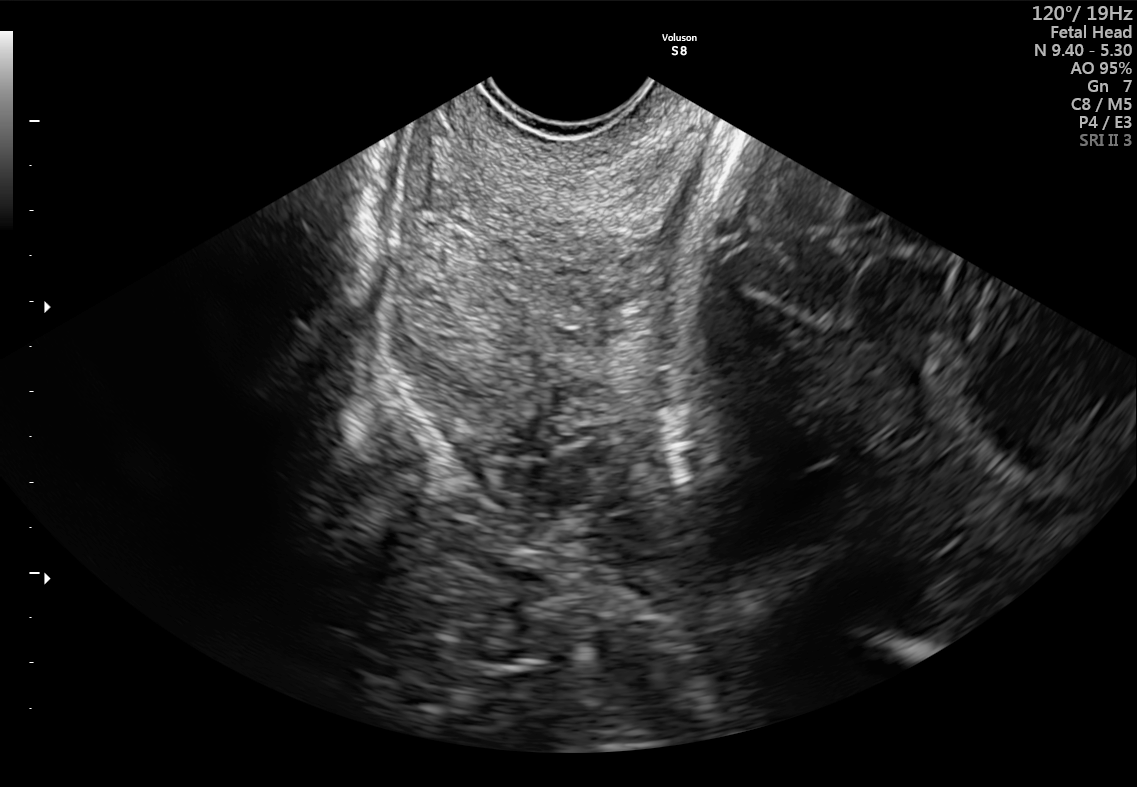
Classify this ultrasound image as one of these — fetal abdomen, fetal brain, fetal femur, fetal thorax, maternal cervix, or other. If it's fetal brain and one of the three standard brain planes (trans-thalamic, trans-cerebellum, trans-ventricular), name which.

Maternal cervix